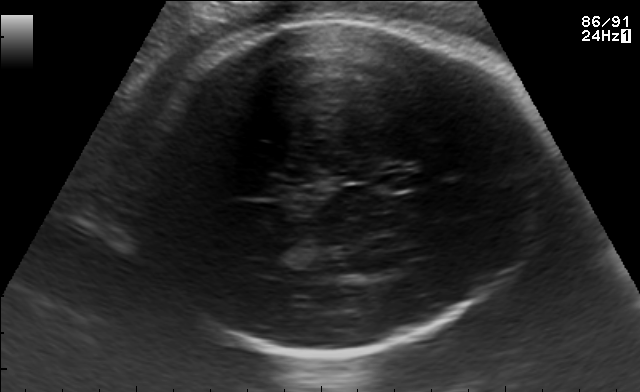
In this fetal brain, trans-thalamic plane, give the bounding box of the fetal head.

[118,21,545,353]